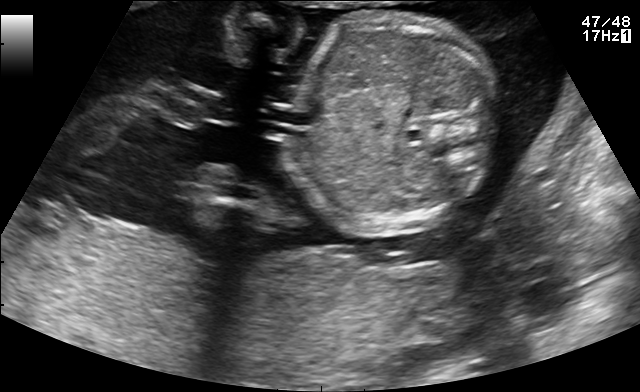
Which standard ultrasound plane is shown: fetal abdomen, fetal brain, fetal femur, fetal thorax, maternal cervix, or other? If it's fetal brain and one of the three standard brain planes (trans-thalamic, trans-cerebellum, trans-ventricular), name which.

Other